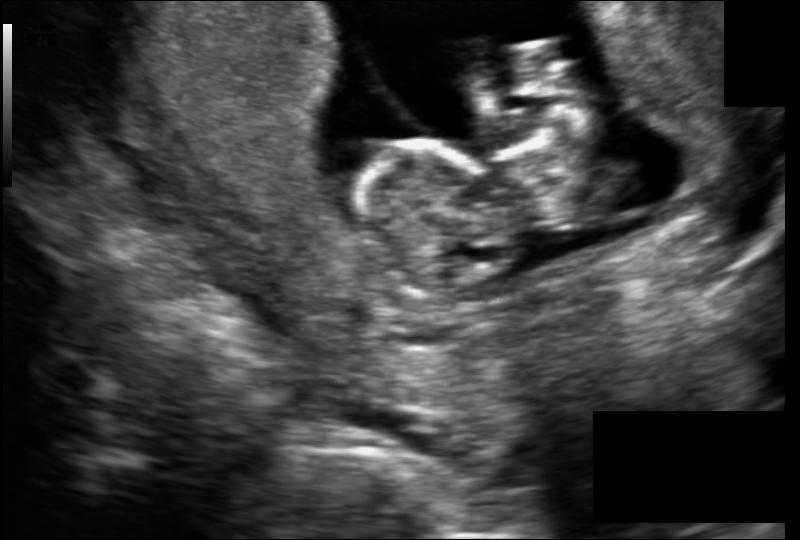
Estimate the fetal head circumference from this 2D ultrasound.

Head circumference: 62.3 mm (image width 97.2 mm).